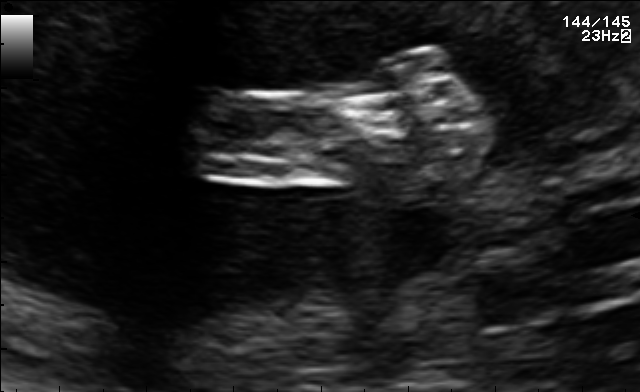
Which standard ultrasound plane is shown: fetal abdomen, fetal brain, fetal femur, fetal thorax, maternal cervix, or other? If it's fetal brain and one of the three standard brain planes (trans-thalamic, trans-cerebellum, trans-ventricular), name which.

Other